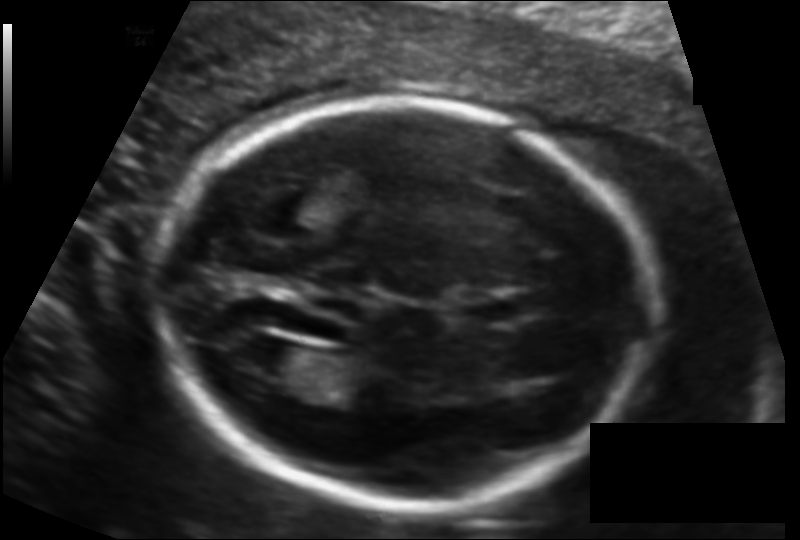
Estimate the fetal head circumference from this 2D ultrasound. Image width: 98.9 mm.

Head circumference: 179.0 mm.